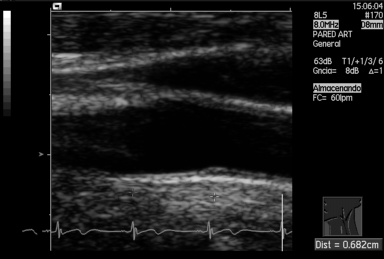
Identify the standard plane in this ultrasound image: fetal abdomen, fetal brain, fetal femur, fetal thorax, maternal cervix, or other. If it's fetal brain and one of the three standard brain planes (trans-thalamic, trans-cerebellum, trans-ventricular), name which.

Other